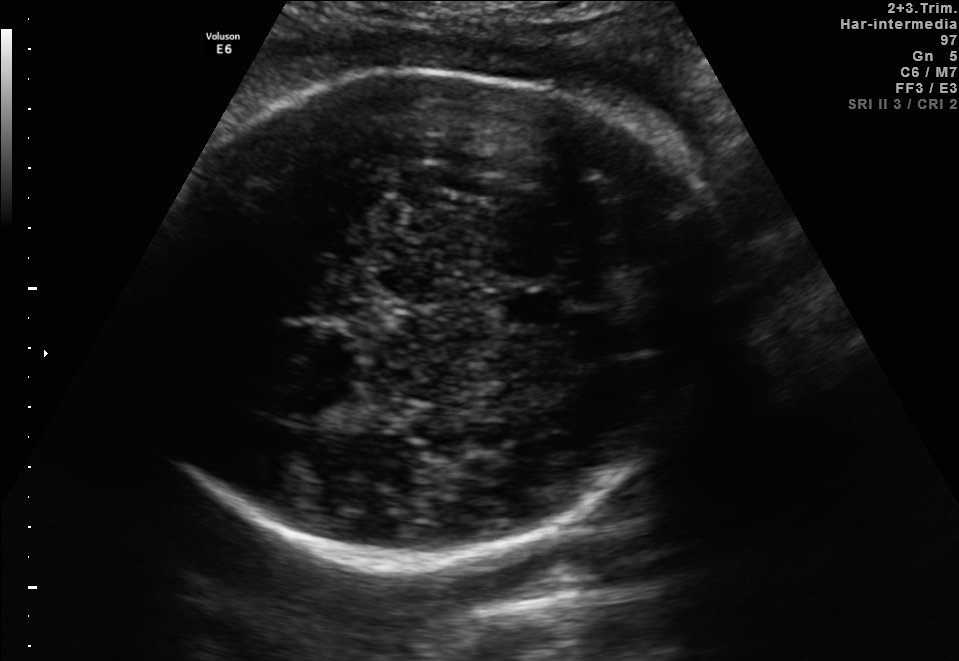
Classify this ultrasound image as one of these — fetal abdomen, fetal brain, fetal femur, fetal thorax, maternal cervix, or other. If it's fetal brain and one of the three standard brain planes (trans-thalamic, trans-cerebellum, trans-ventricular), name which.

Fetal brain (trans-thalamic plane)